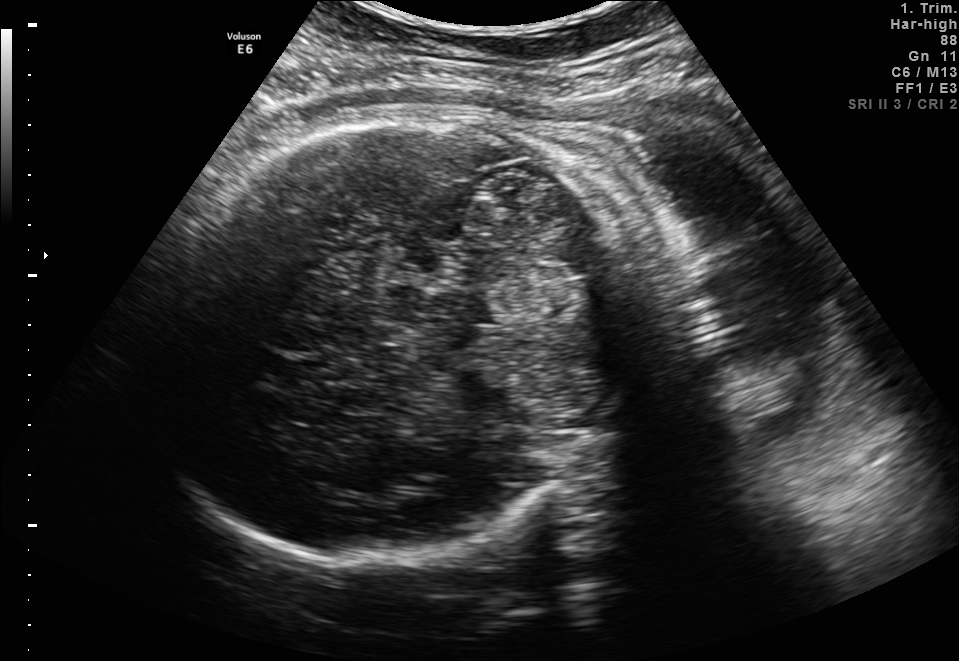
Fetal brain, trans-thalamic plane. Locate the fetal head.

Head: [144,108,633,573]